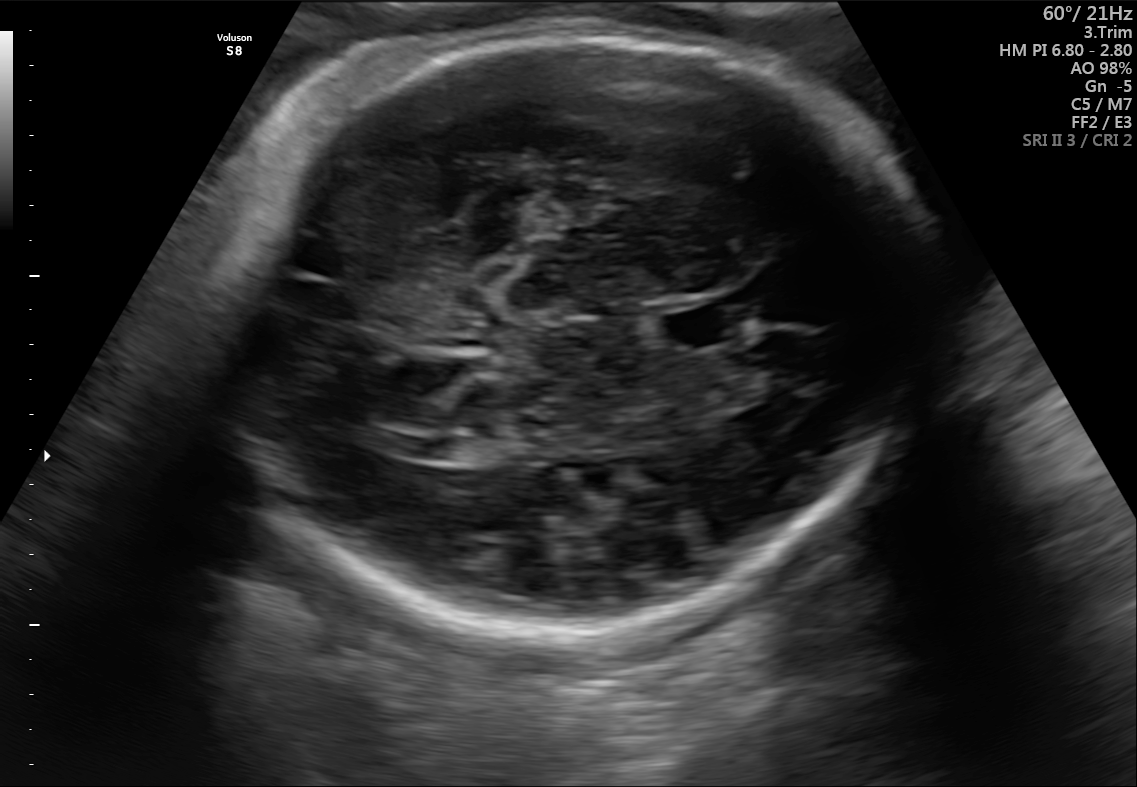
Fetal brain, trans-thalamic plane. Give [x1,y1,x2,y2] bounding boxes for each visible structure among: fetal head, CSP, LV.

Head: [206,29,931,623]
CSP: [654,294,751,359]
Lateral ventricle: [417,437,489,461]